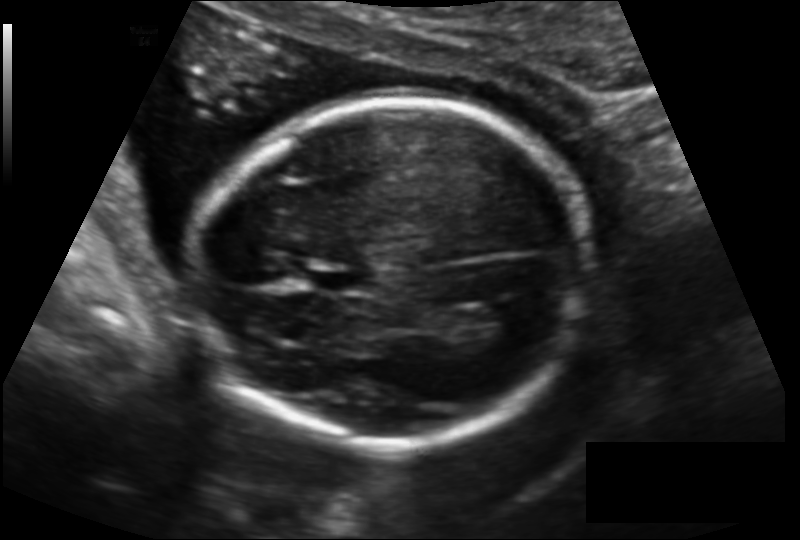
In this fetal head ultrasound, give the bounding box of the lateral ventricle. Image width: 111.8 mm.

[472,298,533,340]